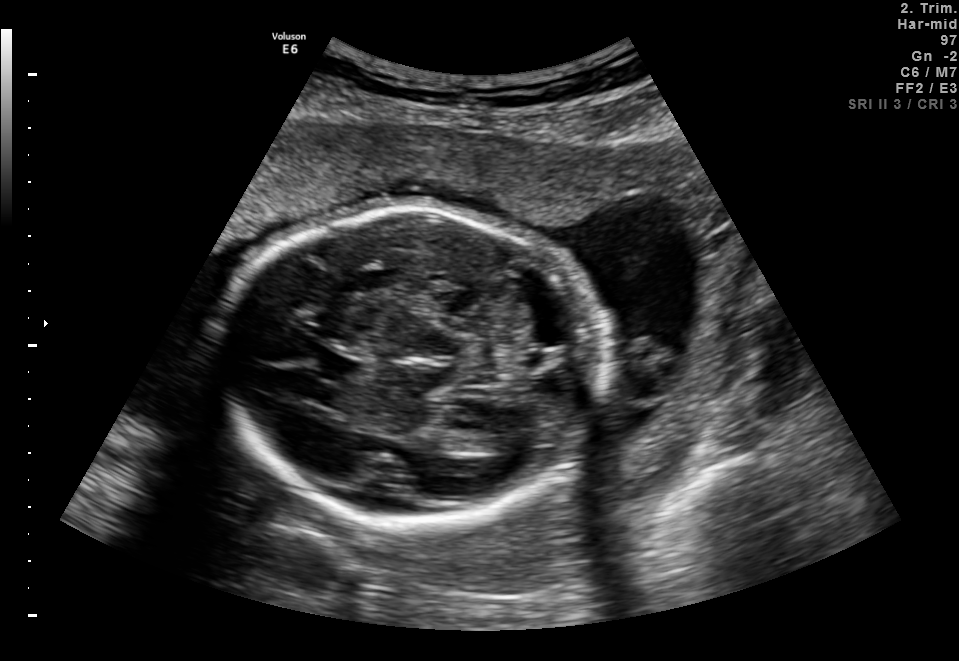
Fetal brain, trans-thalamic plane. Locate the lateral ventricle.

Lateral ventricle: [474,423,527,455]